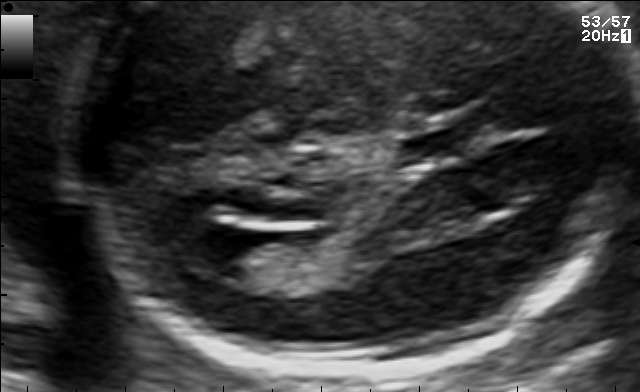
Fetal brain, trans-ventricular plane. Locate the cavum septum pellucidum.

CSP: [396,123,469,170]